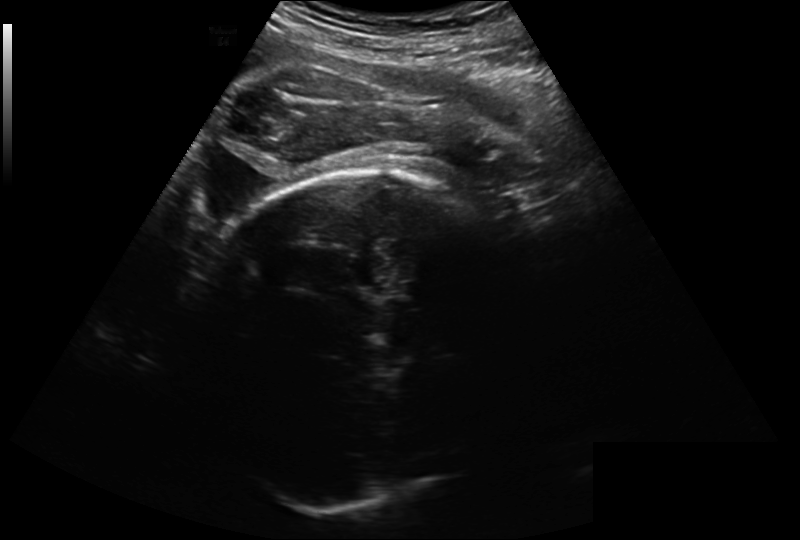
Fetal head ultrasound. Image width: 208.2 mm. Locate the fetal head.

Head: [181,170,536,512]